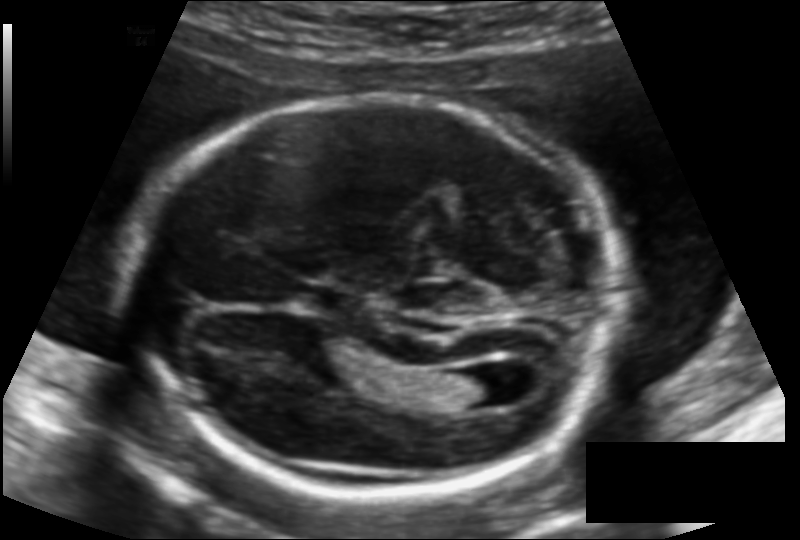
Fetal head ultrasound. Image width: 99.7 mm. Locate the lateral ventricle.

Lateral ventricle: [445,370,510,408]